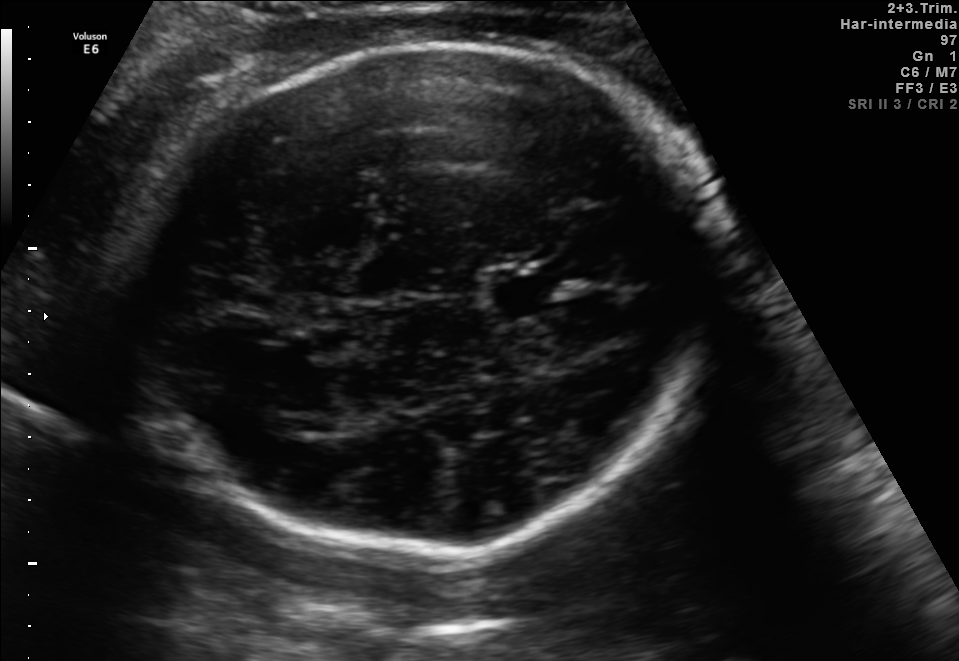
In this fetal brain, trans-thalamic plane, give bounding boxes for the head outline, cavum septum pellucidum (CSP), and lateral ventricle (LV), where visible.

Head: [122,46,715,555]
CSP: [485,267,562,319]